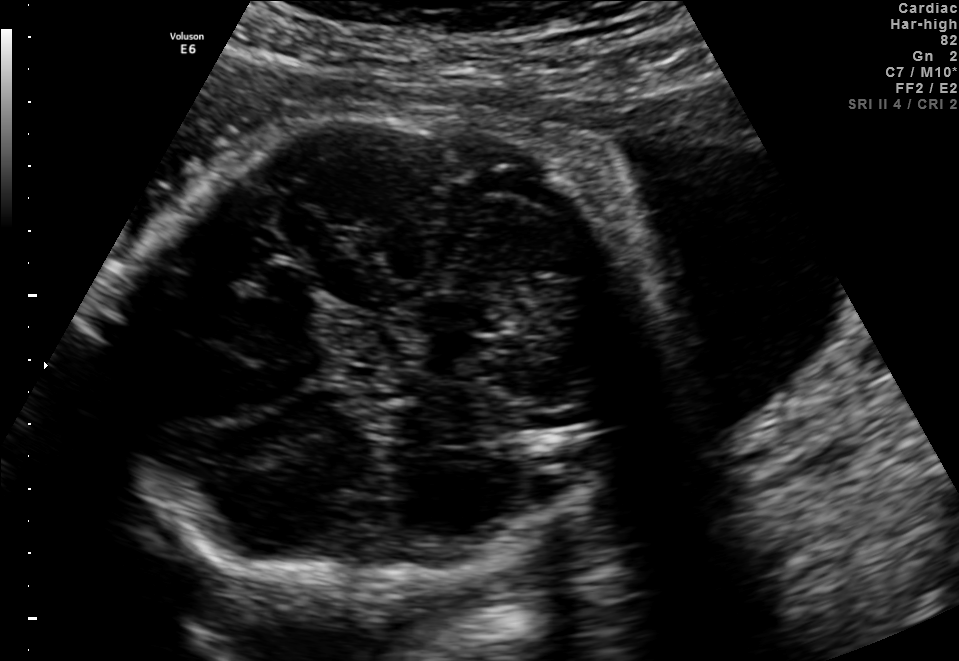
Fetal brain, trans-thalamic plane. Where is the fetal head?

Head bounding box: [116,99,637,608]